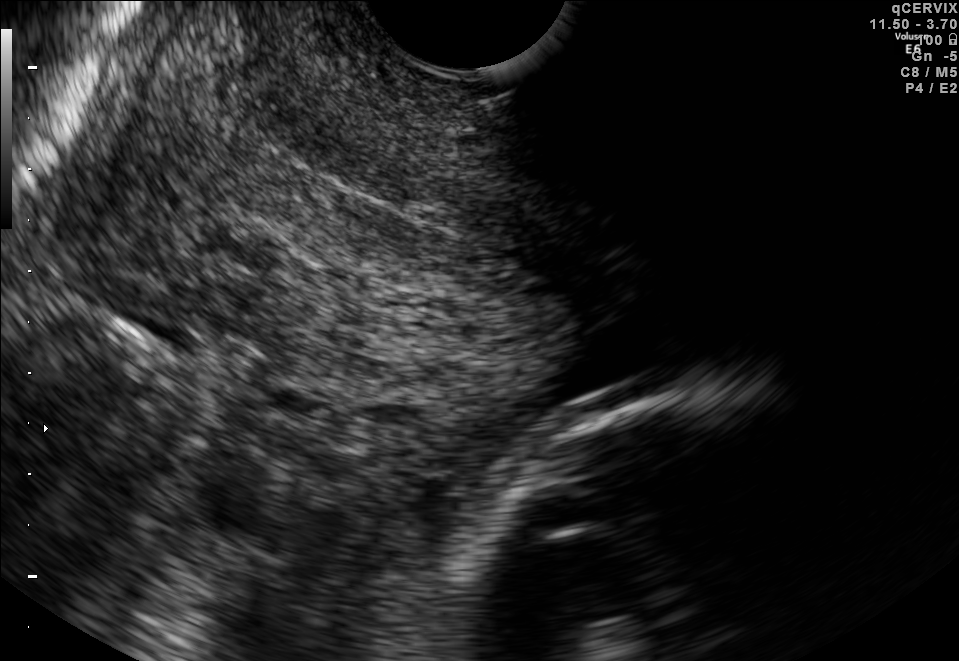
Classify this ultrasound image as one of these — fetal abdomen, fetal brain, fetal femur, fetal thorax, maternal cervix, or other. If it's fetal brain and one of the three standard brain planes (trans-thalamic, trans-cerebellum, trans-ventricular), name which.

Maternal cervix